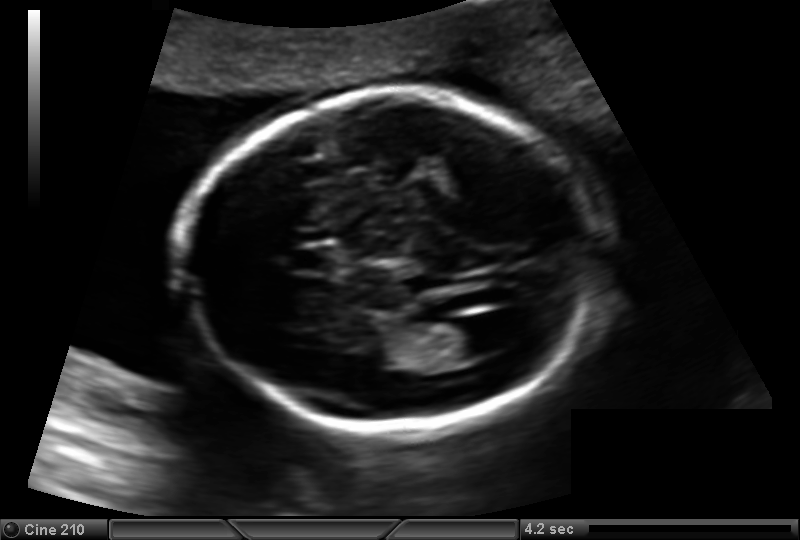
Fetal head ultrasound. Image width: 109.7 mm. Locate the cavum septum pellucidum.

CSP: [292,246,334,273]